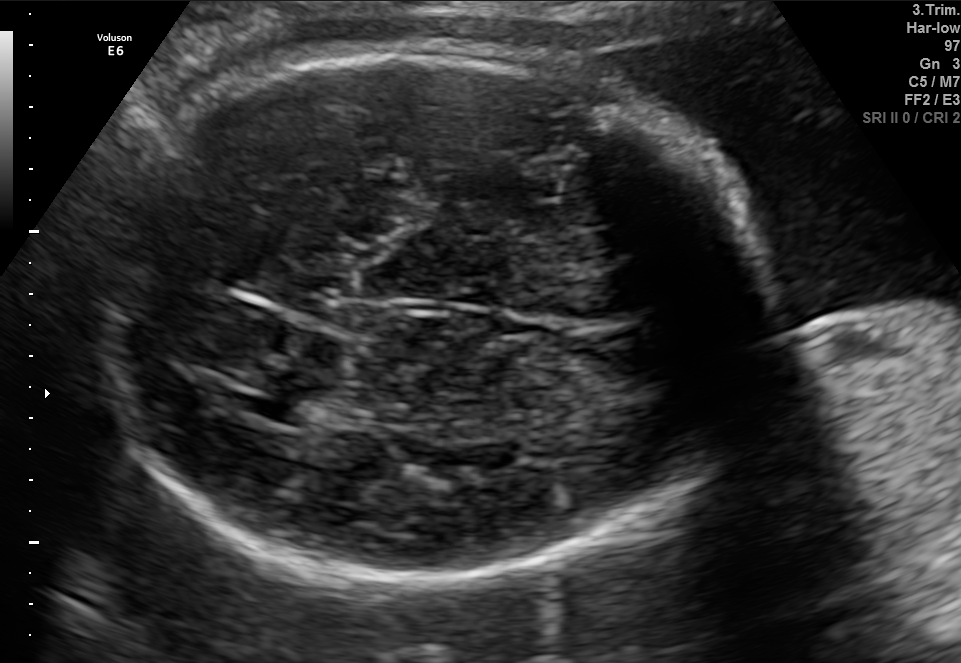
In this fetal brain, trans-thalamic plane, give bounding boxes for the head outline, cavum septum pellucidum (CSP), and lateral ventricle (LV), where visible.

Head: [86,43,775,580]